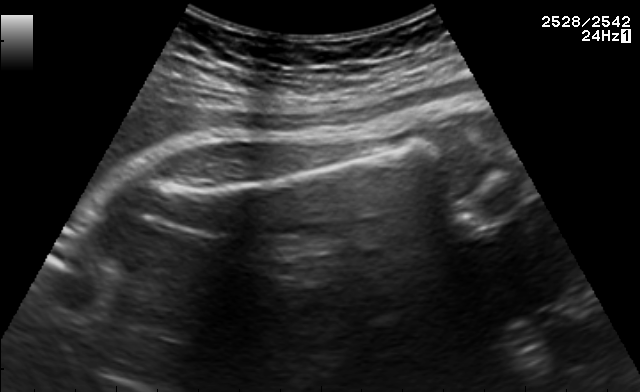
Identify the standard plane in this ultrasound image: fetal abdomen, fetal brain, fetal femur, fetal thorax, maternal cervix, or other. If it's fetal brain and one of the three standard brain planes (trans-thalamic, trans-cerebellum, trans-ventricular), name which.

Fetal femur